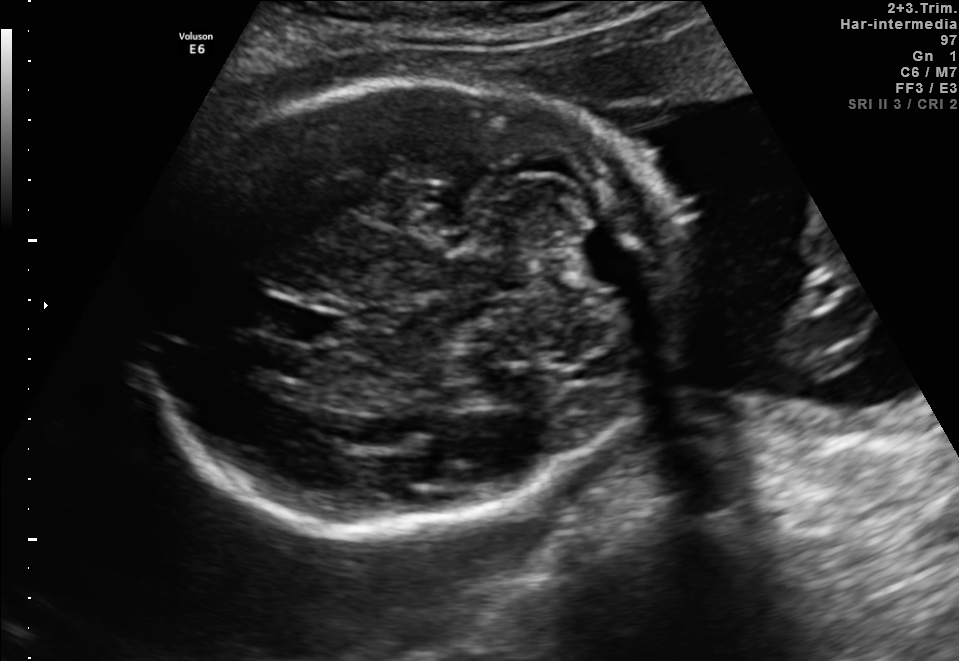
Fetal brain, trans-cerebellum plane. Give [x1,y1,x2,y2] bounding boxes for each visible structure among: fetal head, CSP, LV.

Head: [139,84,684,529]
CSP: [250,291,333,351]